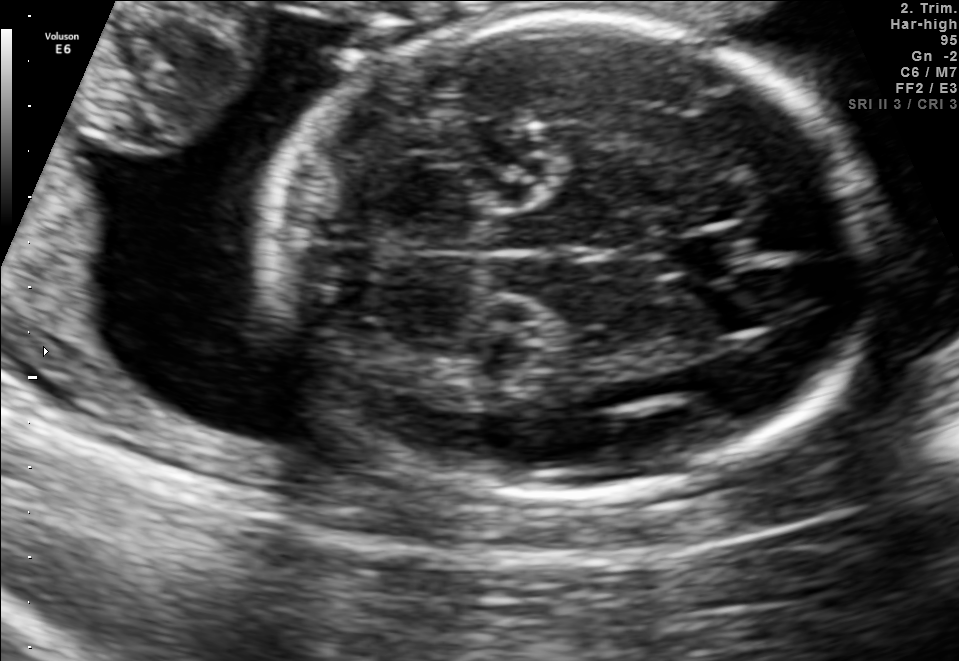
Fetal brain, trans-cerebellum plane. Locate the fetal head.

Head: [264,14,865,495]